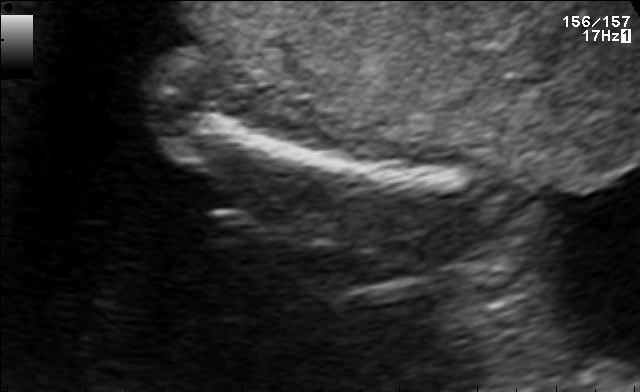
Identify the standard plane in this ultrasound image: fetal abdomen, fetal brain, fetal femur, fetal thorax, maternal cervix, or other. If it's fetal brain and one of the three standard brain planes (trans-thalamic, trans-cerebellum, trans-ventricular), name which.

Fetal femur